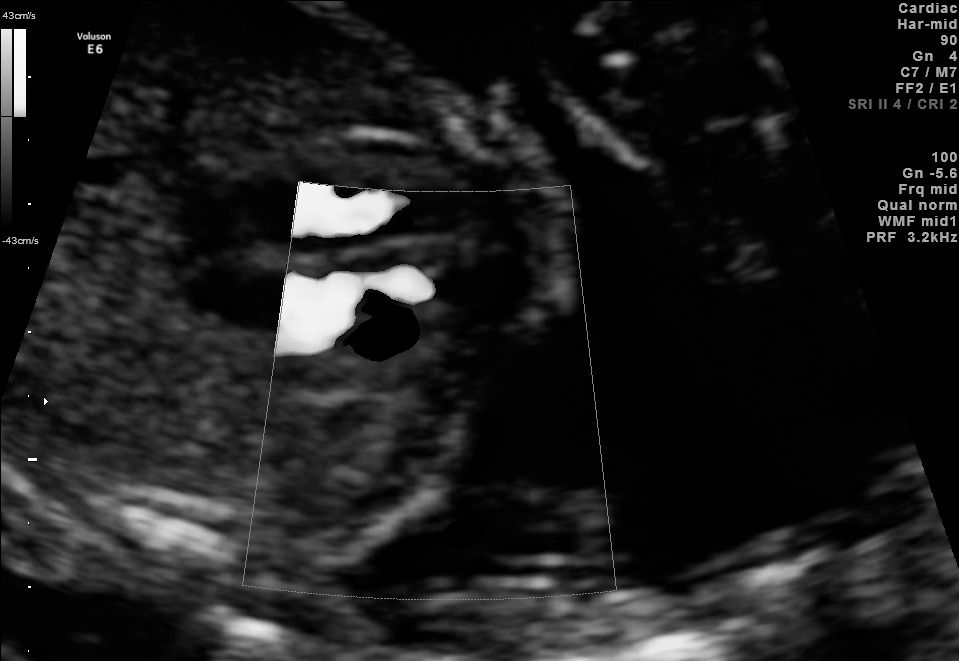
This is a 2D ultrasound frame. Does it show fetal abdomen, fetal brain, fetal femur, fetal thorax, maternal cervix, or other? If it's fetal brain and one of the three standard brain planes (trans-thalamic, trans-cerebellum, trans-ventricular), name which.

Other